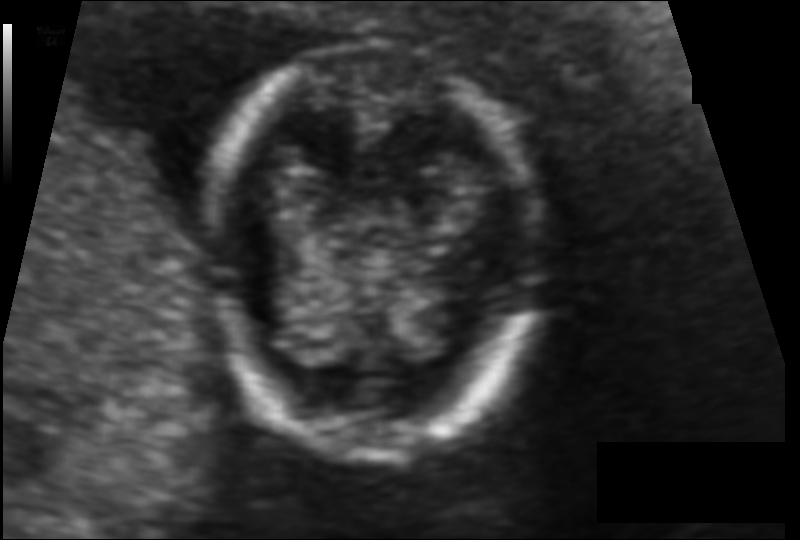
Fetal head ultrasound. Image width: 63.9 mm. Locate the fetal head and, if visible, the cavum septum pellucidum (CSP) and lateral ventricle (LV). Give bounding boxes as [x1,y1,x2,y2].

Head: [212,46,535,460]